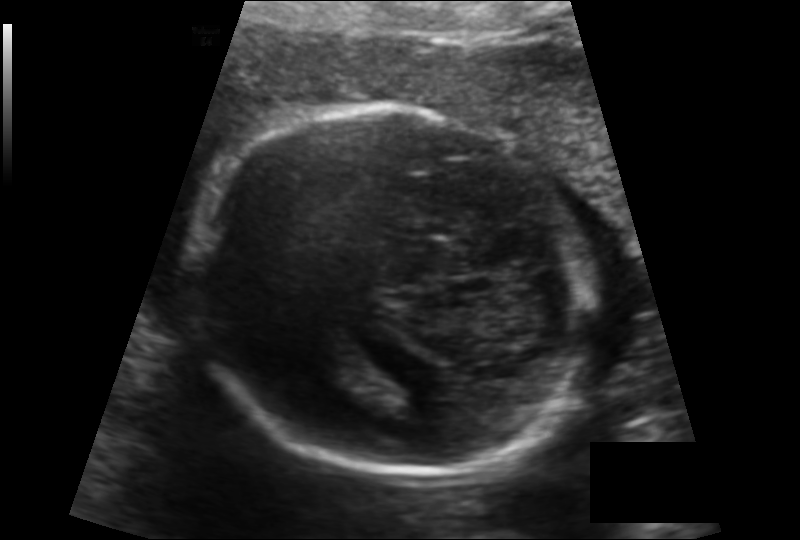
In this fetal head ultrasound, give the bounding box of the fetal head. Image width: 113.4 mm.

[189,106,593,473]